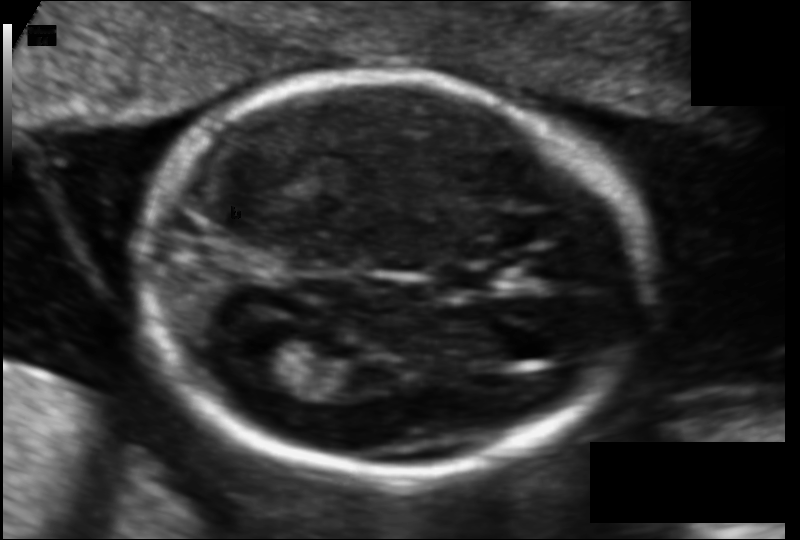
From this fetal ultrasound, estimate the head circumference (image width 83.2 mm).

Head circumference: 150.5 mm.